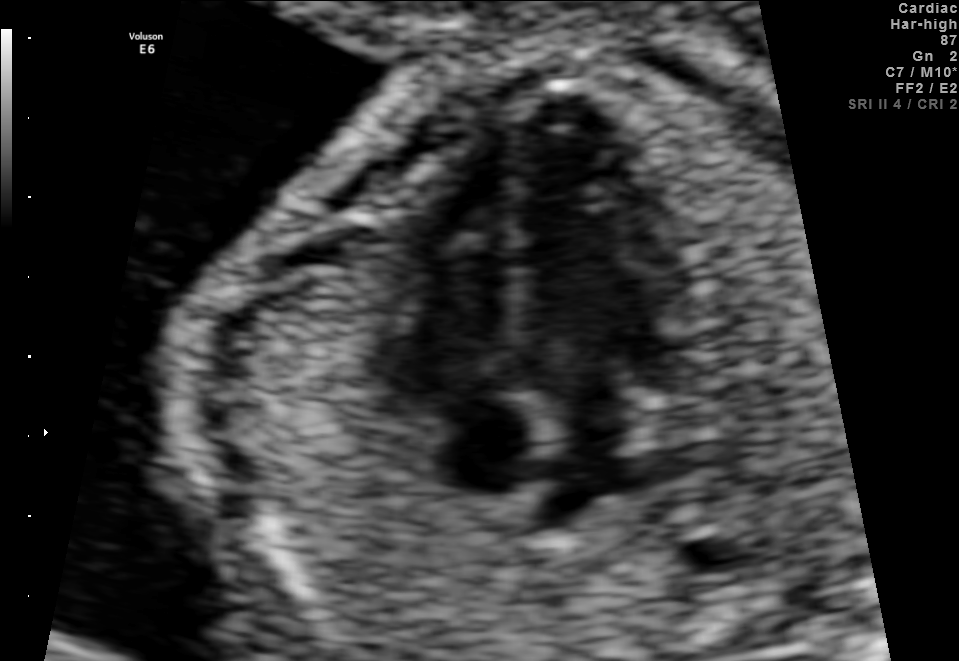
Classify this ultrasound image as one of these — fetal abdomen, fetal brain, fetal femur, fetal thorax, maternal cervix, or other. If it's fetal brain and one of the three standard brain planes (trans-thalamic, trans-cerebellum, trans-ventricular), name which.

Fetal thorax